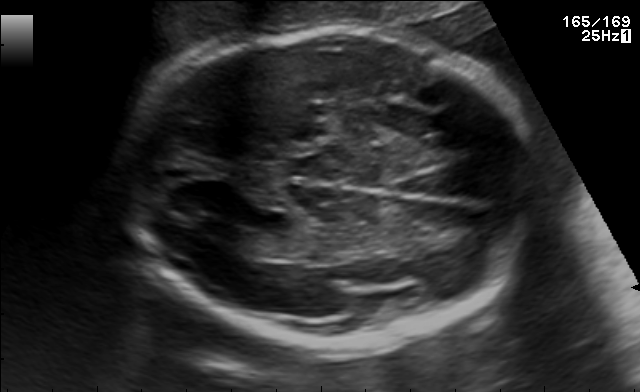
Fetal brain, trans-ventricular plane. Give [x1,y1,x2,y2] bounding boxes for each visible structure among: fetal head, CSP, LV.

Head: [114,23,547,350]